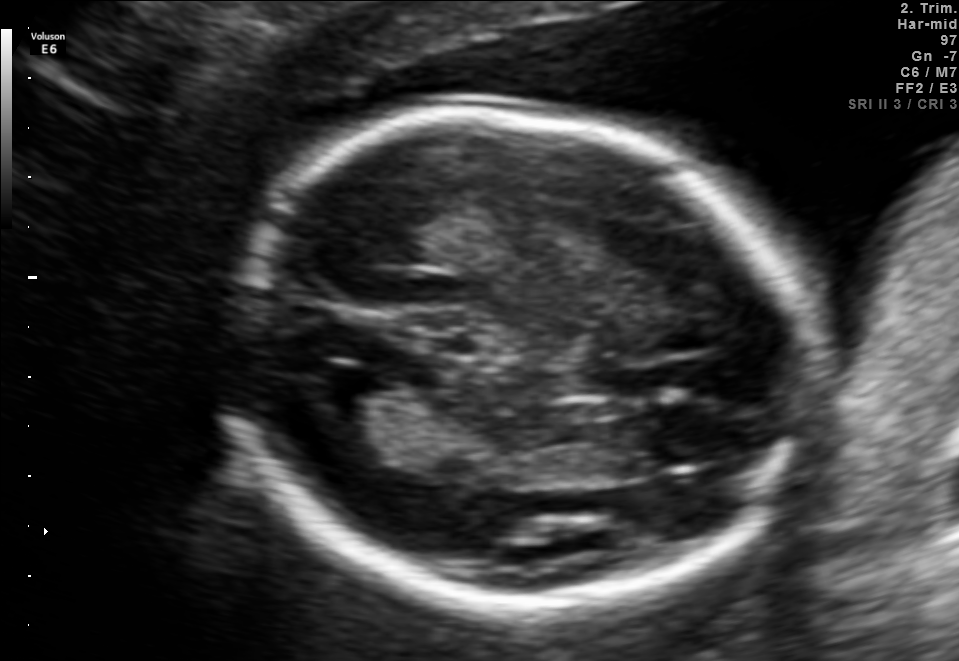
In this fetal brain, trans-thalamic plane, give the bounding box of the fetal head.

[218,113,815,600]